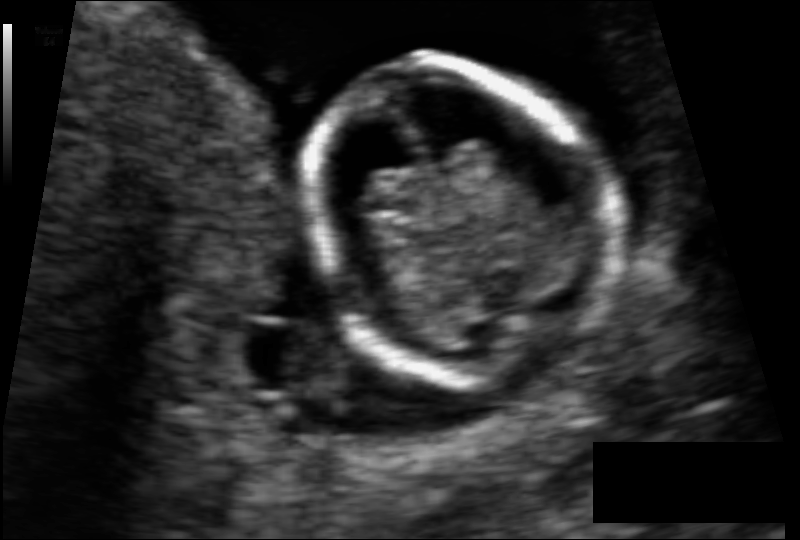
Fetal head ultrasound. Image width: 58.7 mm. Where is the fetal head?

Head bounding box: [306,57,617,386]